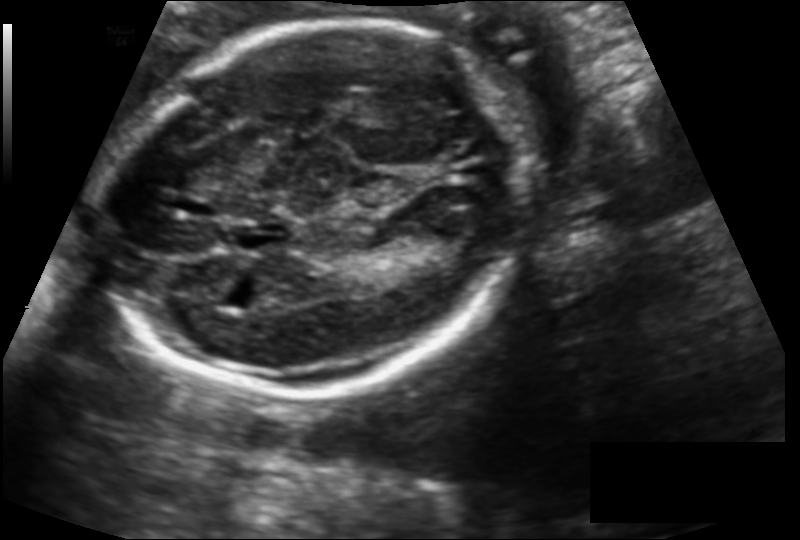
Estimate the fetal head circumference from this 2D ultrasound.

Head circumference: 175.1 mm (image width 106.3 mm).